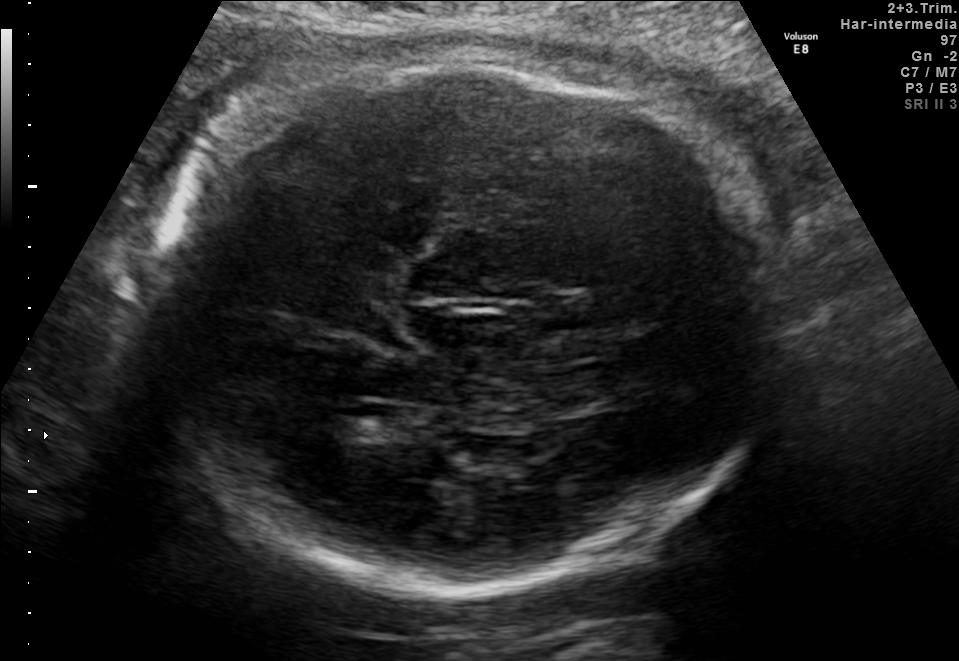
In this fetal brain, trans-thalamic plane, give the bounding box of the lateral ventricle.

[335,400,416,440]